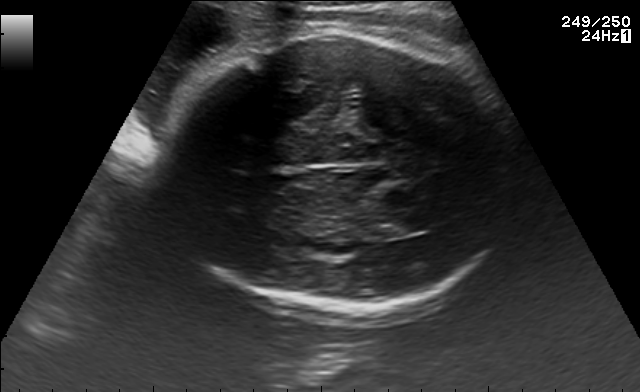
This is a 2D ultrasound frame. Does it show fetal abdomen, fetal brain, fetal femur, fetal thorax, maternal cervix, or other? If it's fetal brain and one of the three standard brain planes (trans-thalamic, trans-cerebellum, trans-ventricular), name which.

Fetal brain (trans-thalamic plane)